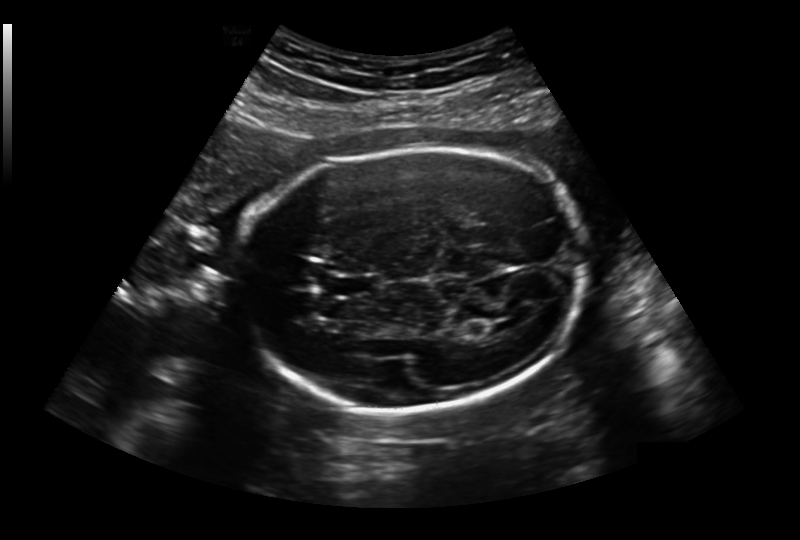
Measure the fetal head circumference shown in this ultrasound image. Image width: 188.7 mm.

Head circumference: 231.5 mm.